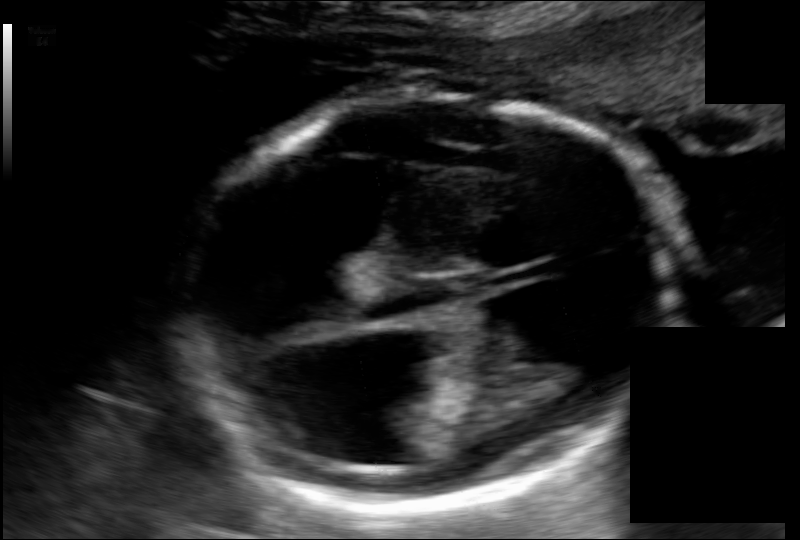
Estimate the fetal head circumference from this 2D ultrasound.

Head circumference: 196.9 mm (image width 107.8 mm).